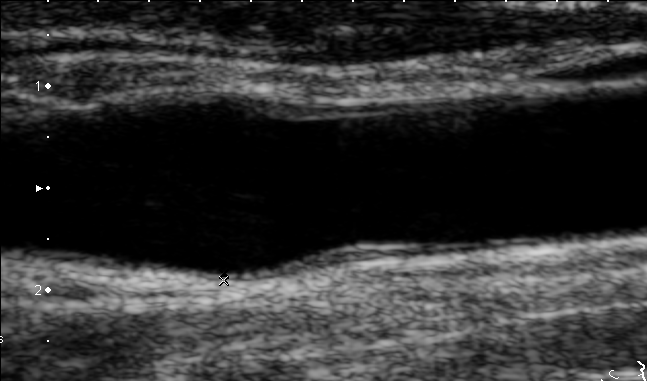
This is a 2D ultrasound frame. Does it show fetal abdomen, fetal brain, fetal femur, fetal thorax, maternal cervix, or other? If it's fetal brain and one of the three standard brain planes (trans-thalamic, trans-cerebellum, trans-ventricular), name which.

Other